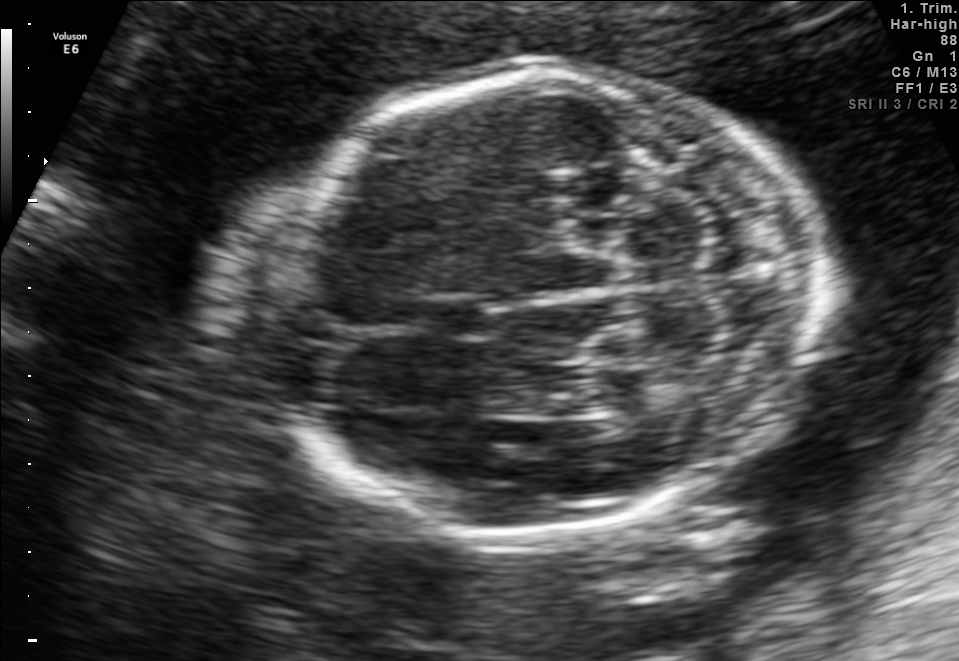
In this fetal brain, trans-cerebellum plane, give the bounding box of the fetal head.

[243,71,818,530]